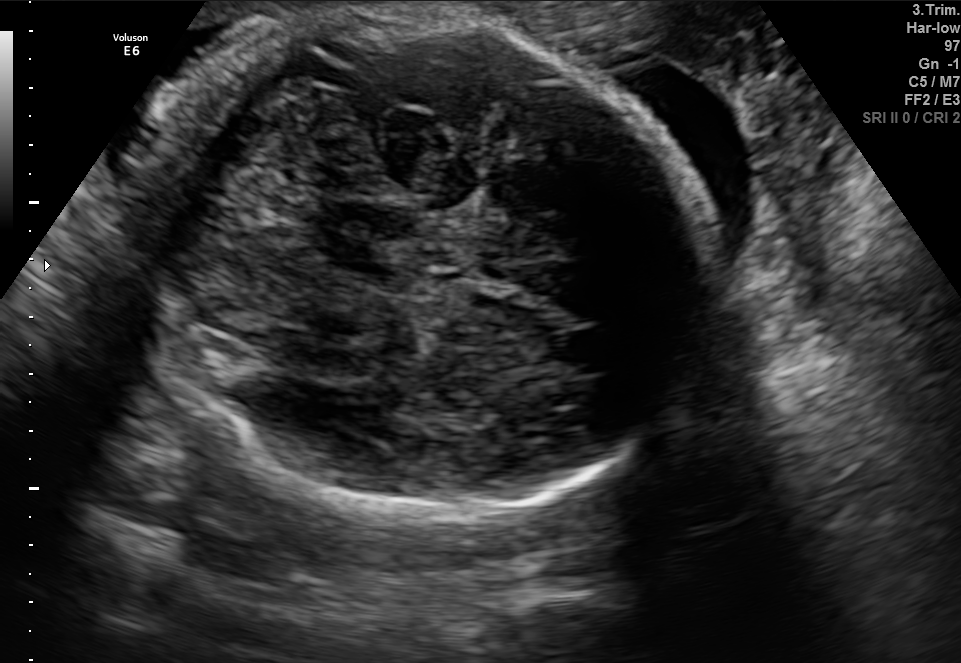
In this fetal brain, trans-cerebellum plane, give the bounding box of the fetal head.

[118,17,698,510]